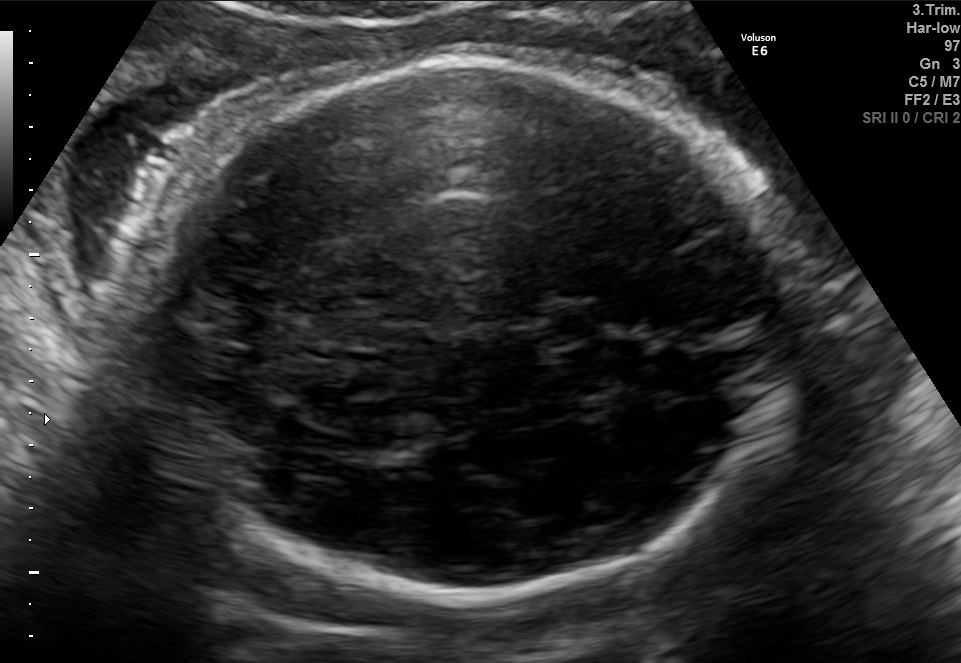
Fetal brain, trans-thalamic plane. Locate the cavum septum pellucidum.

CSP: [539,296,616,350]